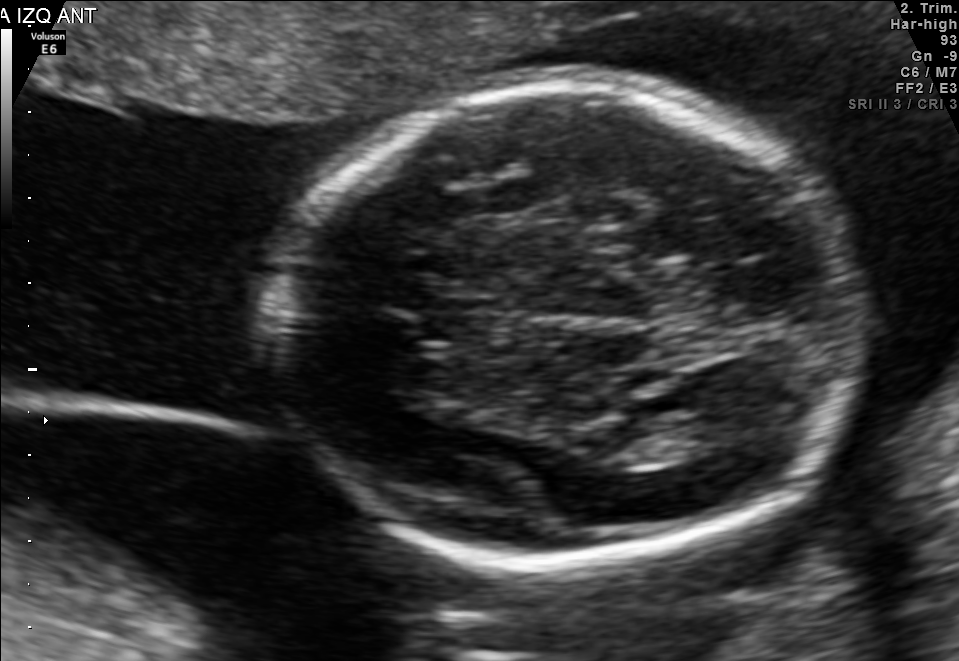
Fetal brain, trans-thalamic plane. Where is the cavum septum pellucidum?

CSP bounding box: [421,301,498,339]